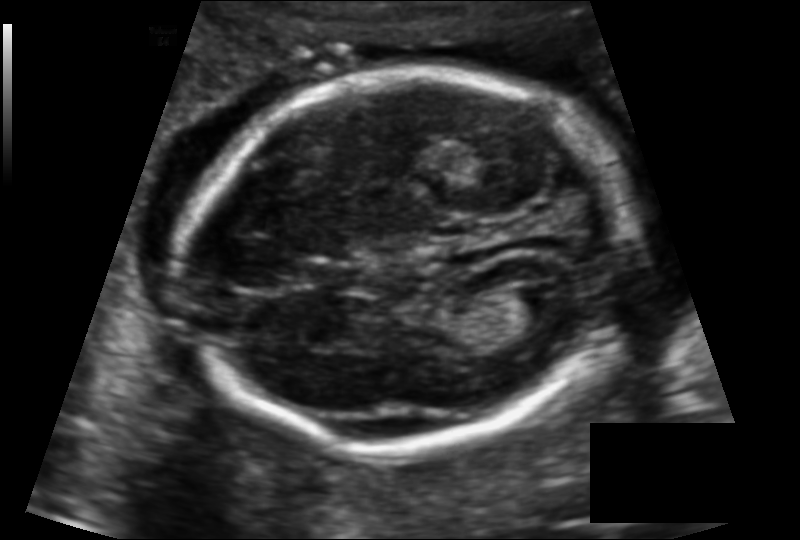
Fetal head ultrasound. Image width: 99.3 mm. Where is the lateral ventricle?

Lateral ventricle bounding box: [505,276,577,332]